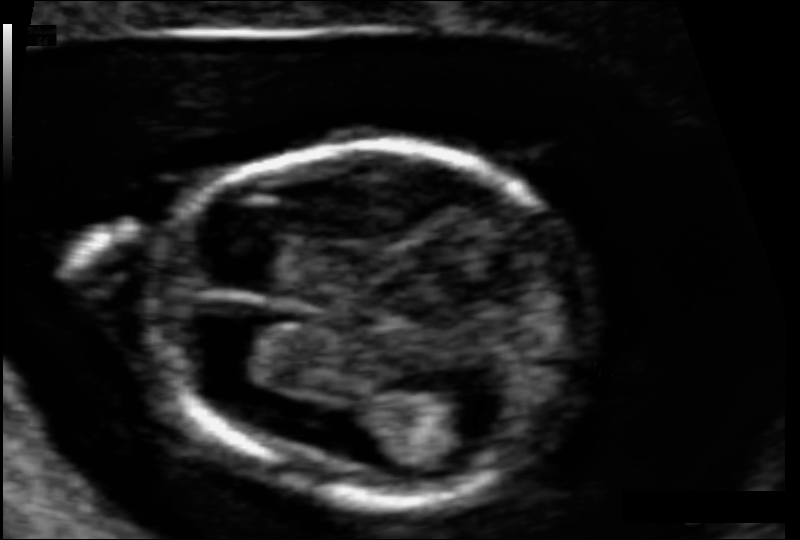
Estimate the fetal head circumference from this 2D ultrasound.

Head circumference: 81.6 mm (image width 50.1 mm).